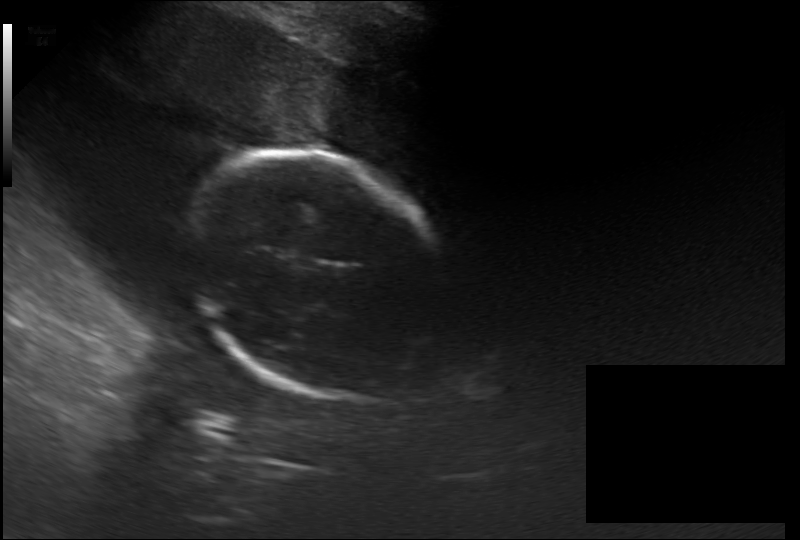
From this fetal ultrasound, estimate the head circumference (image width 211.0 mm).

Head circumference: 217.9 mm.